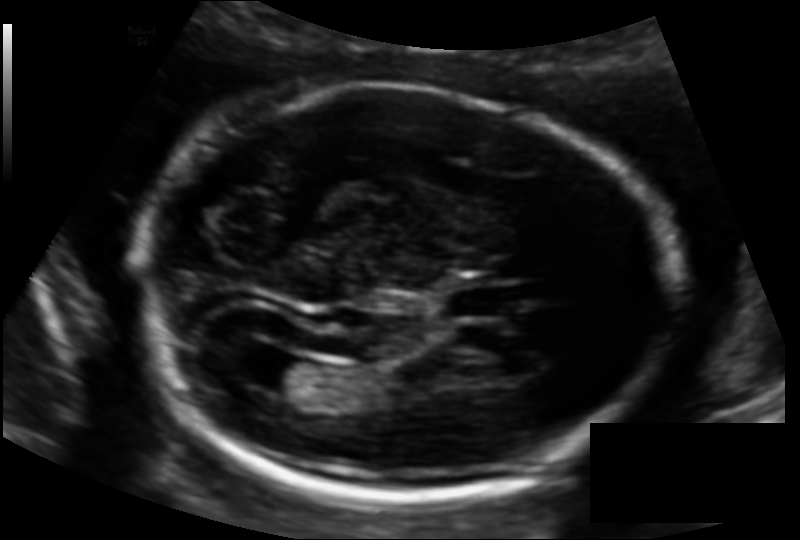
Fetal head ultrasound. Image width: 103.6 mm. Locate the fetal head.

Head: [148,84,667,498]